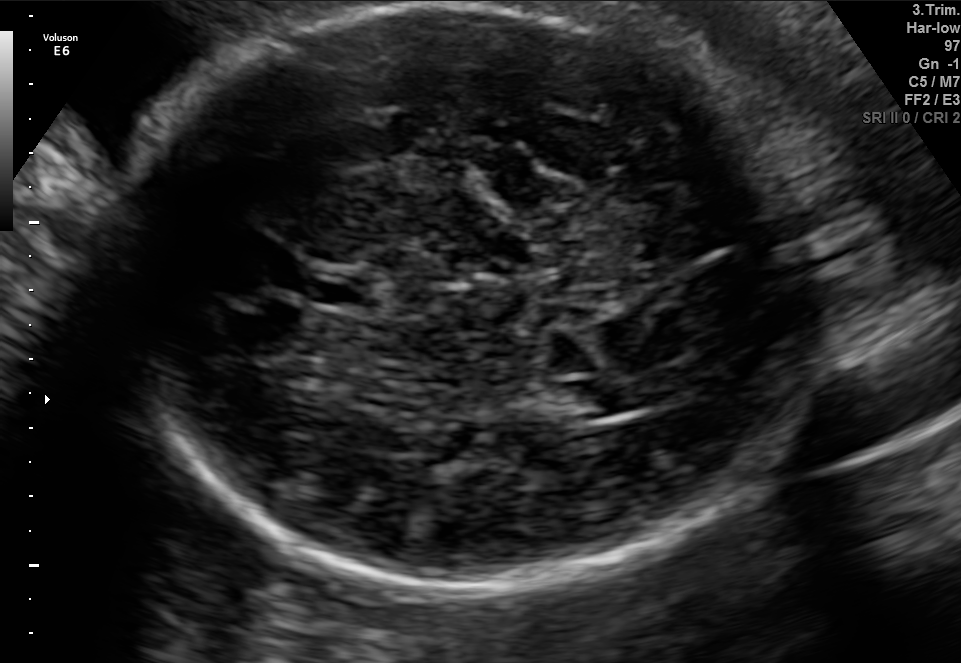
Identify the standard plane in this ultrasound image: fetal abdomen, fetal brain, fetal femur, fetal thorax, maternal cervix, or other. If it's fetal brain and one of the three standard brain planes (trans-thalamic, trans-cerebellum, trans-ventricular), name which.

Fetal brain (trans-ventricular plane)